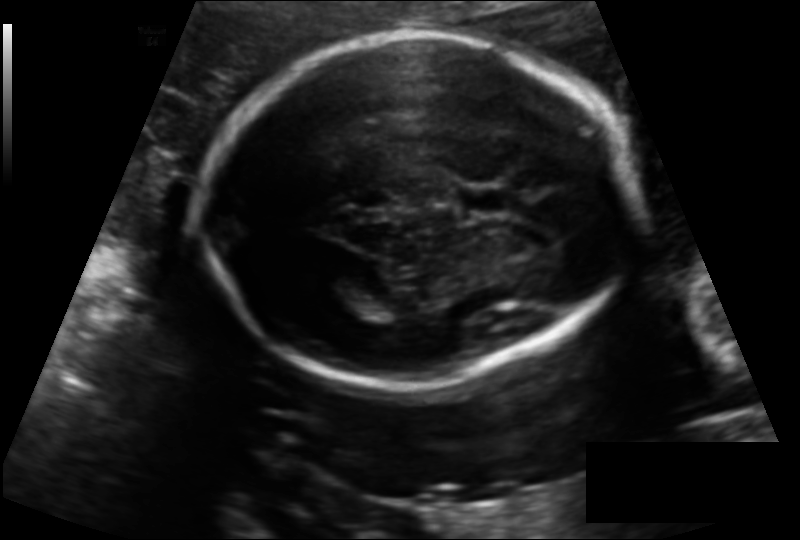
Fetal head ultrasound. Image width: 111.5 mm. Where is the fetal head?

Head bounding box: [198,33,631,386]